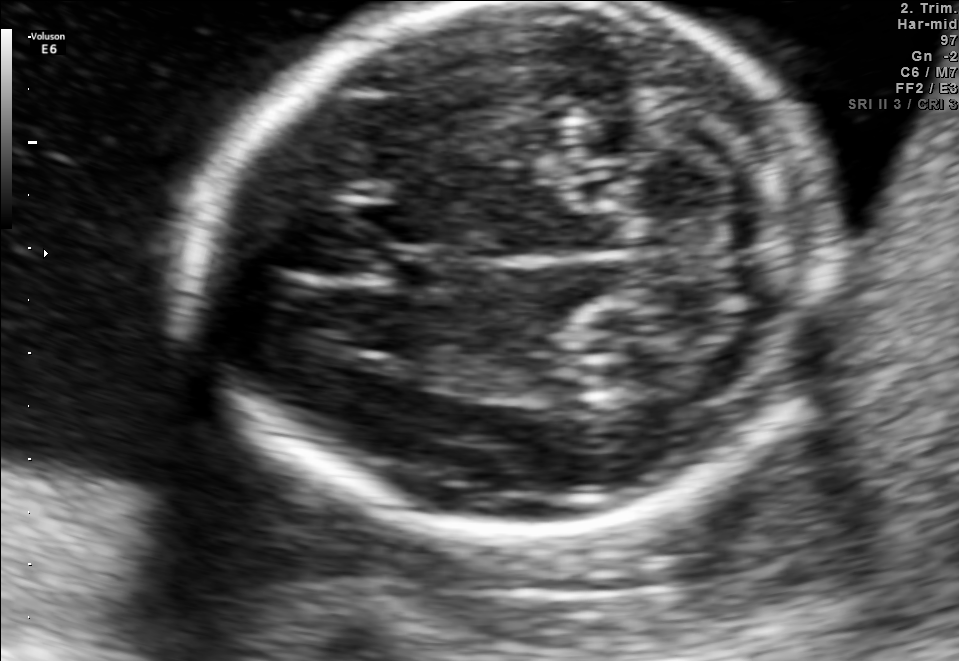
In this fetal brain, trans-cerebellum plane, give the bounding box of the fetal head.

[188,4,841,537]